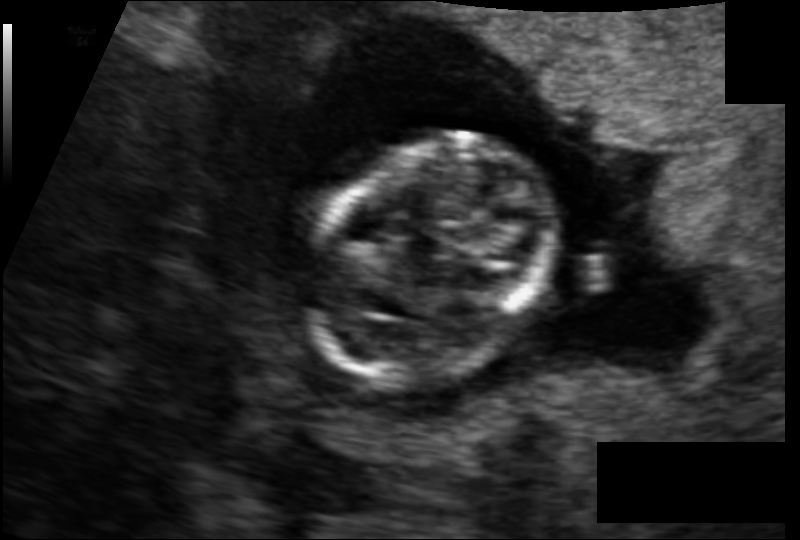
Estimate the fetal head circumference from this 2D ultrasound.

Head circumference: 78.8 mm (image width 77.6 mm).